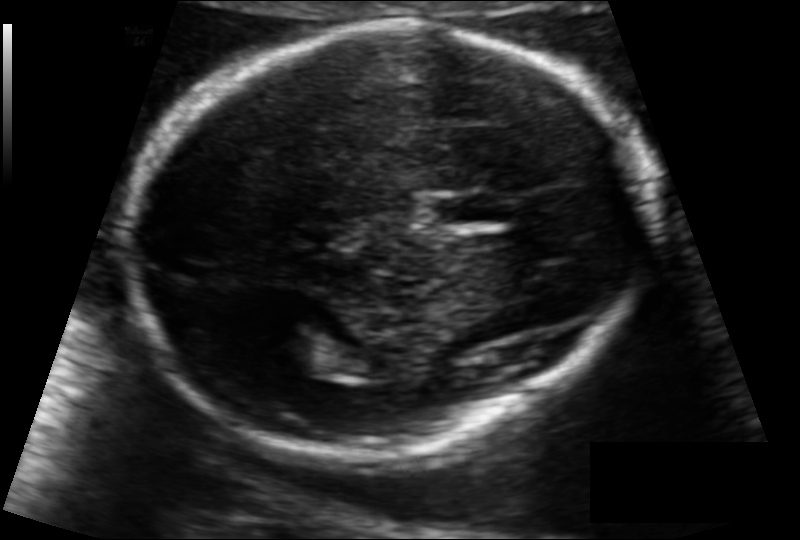
In this fetal head ultrasound, give the bounding box of the lateral ventricle. Image width: 88.7 mm.

[270,334,330,377]